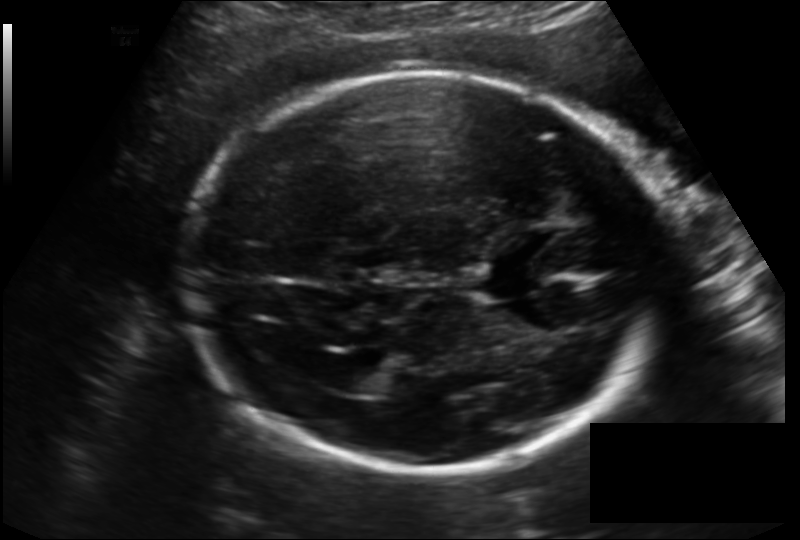
In this fetal head ultrasound, give bounding boxes for the head outline, cavum septum pellucidum (CSP), and lateral ventricle (LV), where visible. Image width: 133.1 mm.

Head: [189,74,663,476]
CSP: [474,256,543,302]
Lateral ventricle: [333,363,385,396]